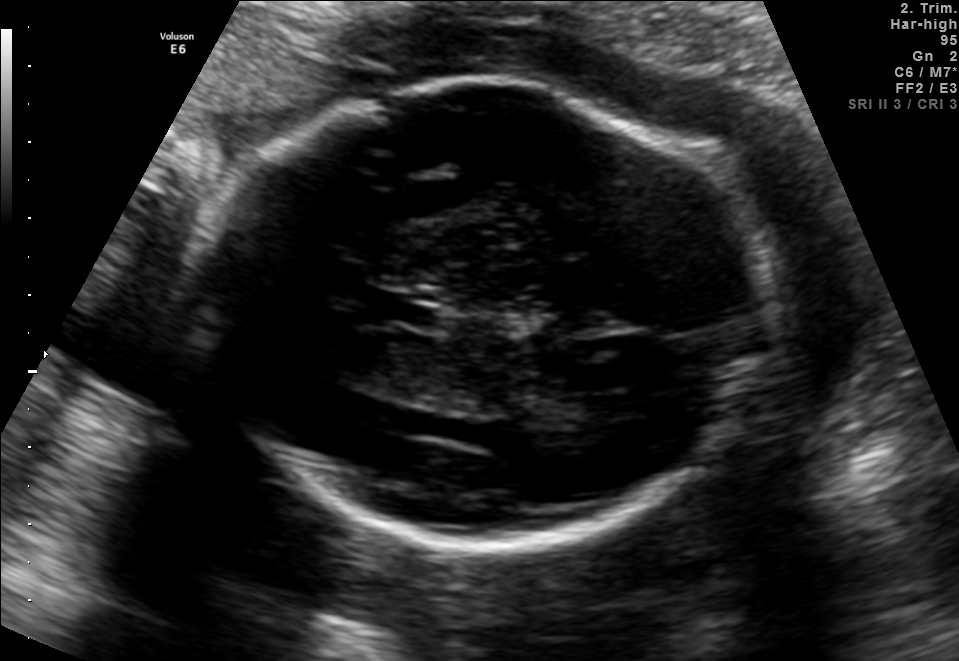
Fetal brain, trans-thalamic plane. Where is the fetal head?

Head bounding box: [185,85,776,556]